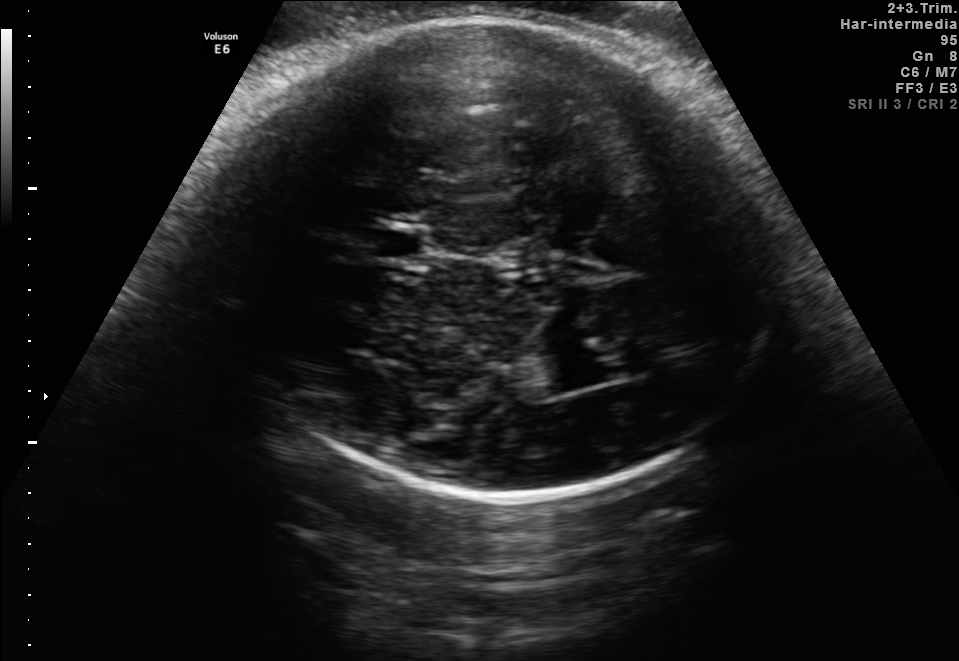
Fetal brain, trans-thalamic plane. Locate the fetal head and, if visible, the cavum septum pellucidum (CSP) and lateral ventricle (LV). Give bounding boxes as [x1,y1,x2,y2].

Head: [214,22,781,499]
CSP: [373,230,423,260]
Lateral ventricle: [533,347,603,399]